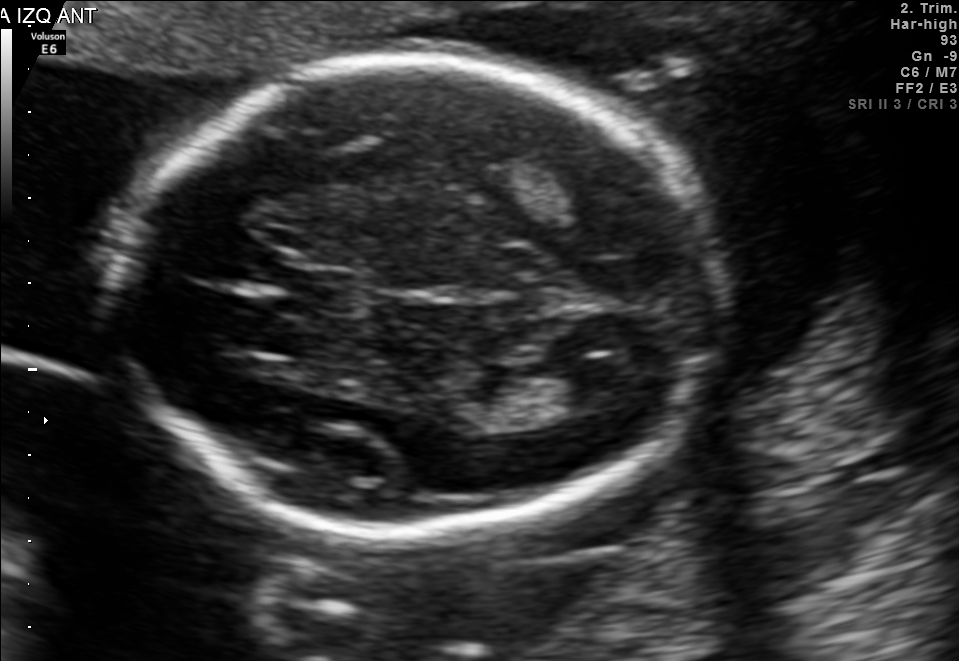
Fetal brain, trans-thalamic plane. Give [x1,y1,x2,y2] bounding boxes for each visible structure among: fetal head, CSP, LV.

Head: [110,61,711,528]
CSP: [282,269,352,313]
Lateral ventricle: [529,349,631,425]